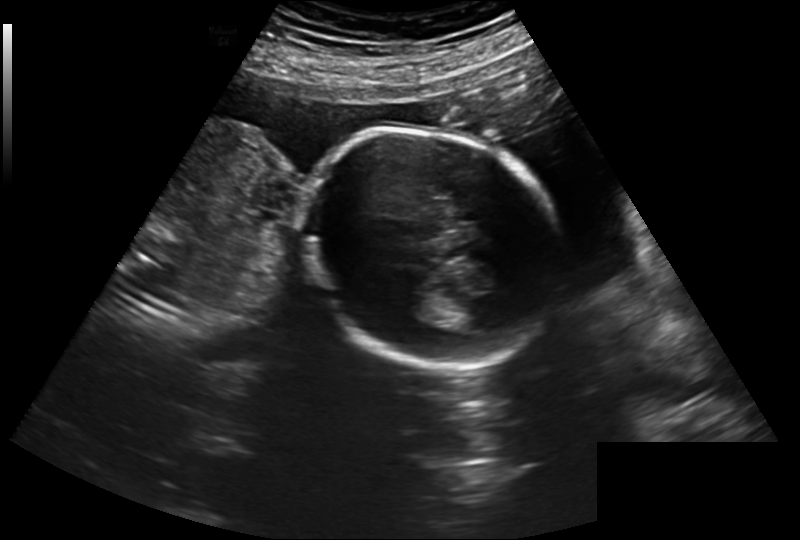
In this fetal head ultrasound, give bounding boxes for the head outline, cavum septum pellucidum (CSP), and lateral ventricle (LV), where visible. Image width: 207.9 mm.

Head: [301,128,557,368]